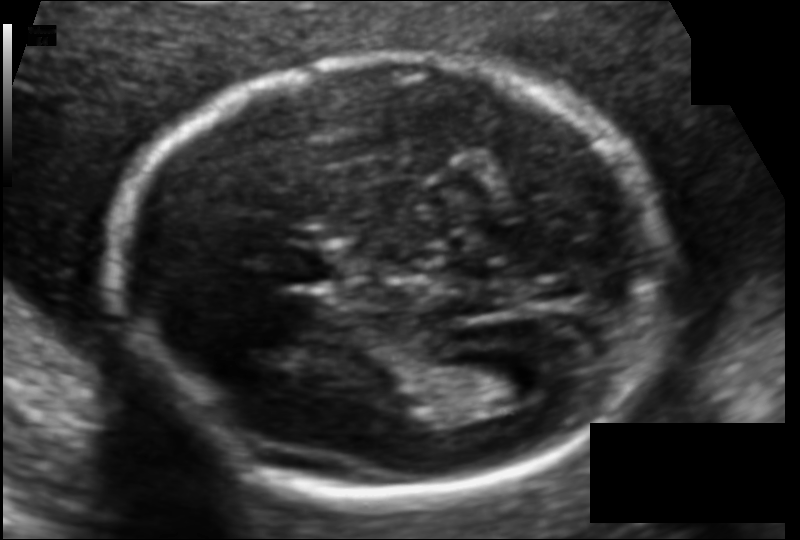
Fetal head ultrasound. Image width: 83.5 mm. Locate the cavum septum pellucidum.

CSP: [270,245,334,287]